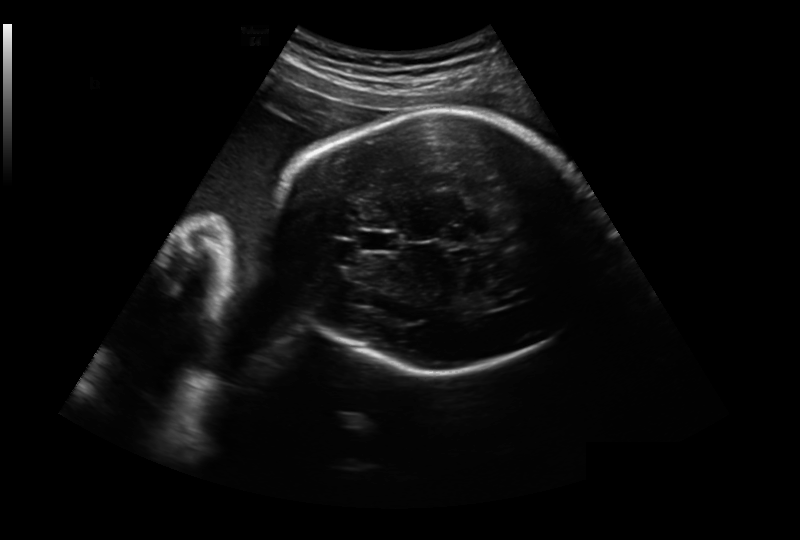
Fetal head ultrasound. Image width: 224.7 mm. Where is the cavum septum pellucidum?

CSP bounding box: [357,228,402,255]